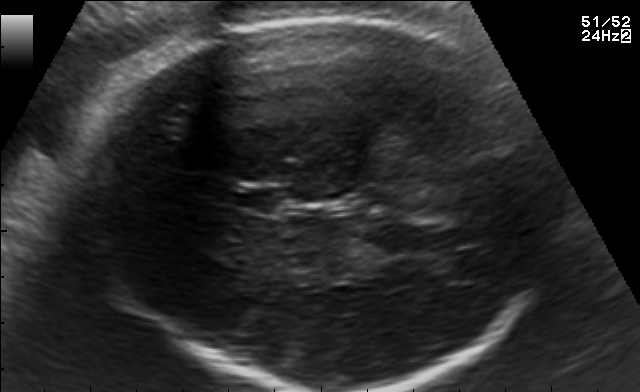
In this fetal brain, trans-thalamic plane, give the bounding box of the cavum septum pellucidum.

[227,185,281,216]